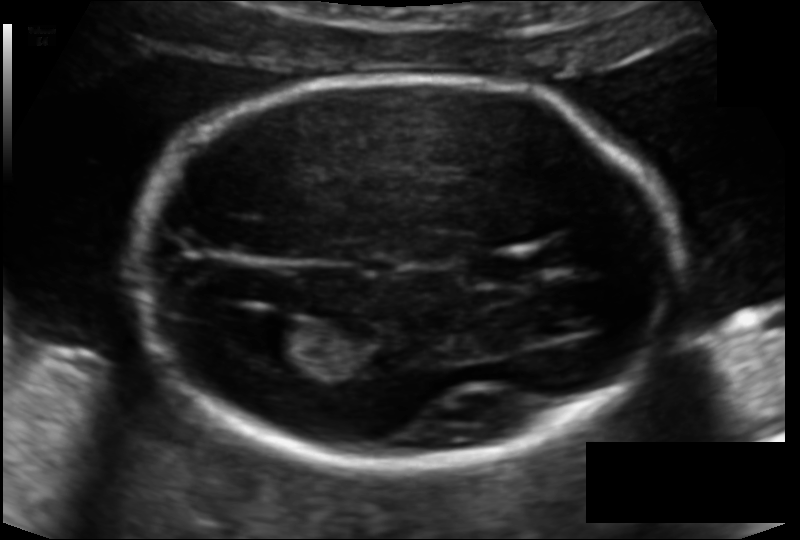
In this fetal head ultrasound, give the bounding box of the fetal head. Image width: 95.2 mm.

[128,76,681,462]